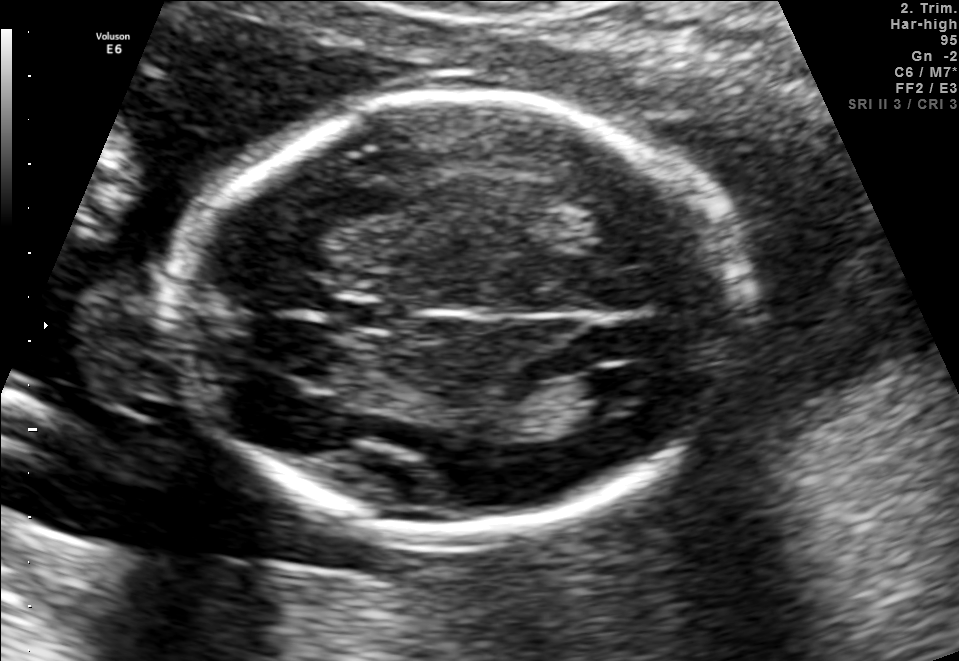
Fetal brain, trans-ventricular plane. Give [x1,y1,x2,y2] bounding boxes for each visible structure among: fetal head, CSP, LV.

Head: [167,85,762,546]
CSP: [342,302,389,330]
Lateral ventricle: [577,360,664,417]